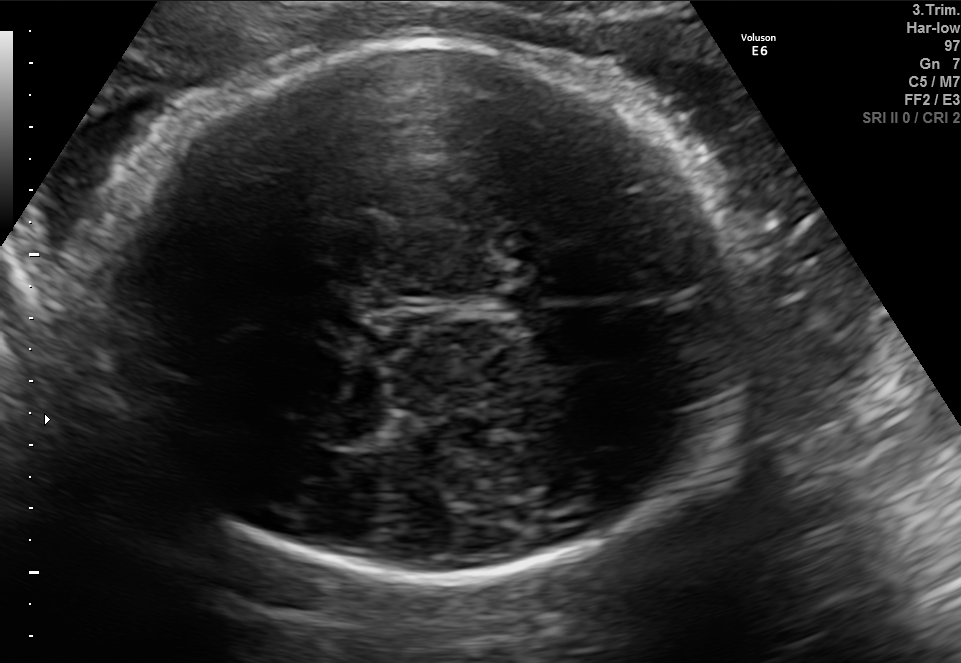
Fetal brain, trans-thalamic plane. Where is the fetal head?

Head bounding box: [89,44,746,577]